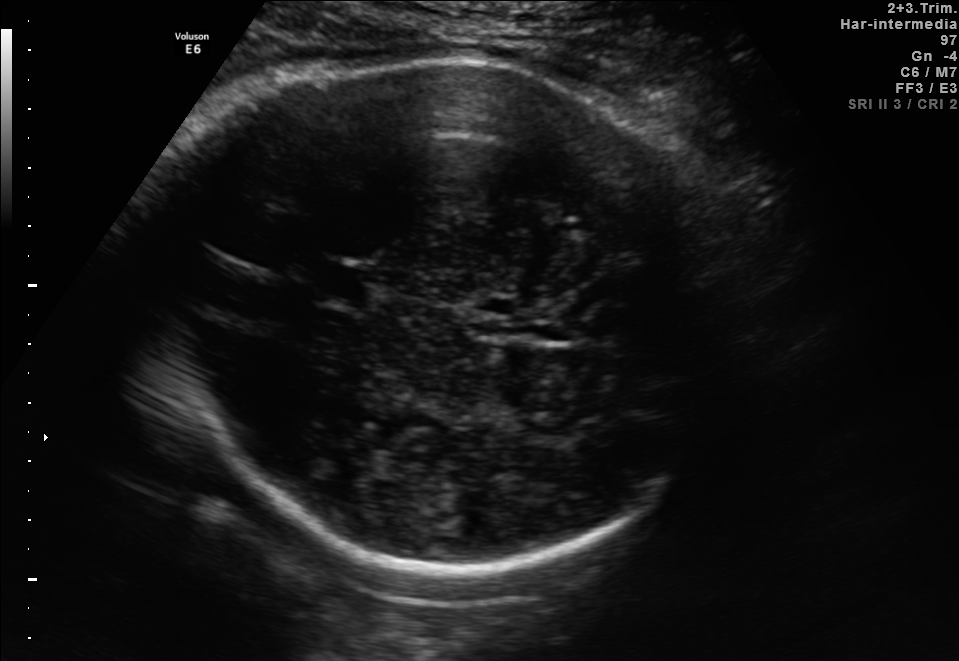
Fetal brain, trans-thalamic plane. Locate the cavum septum pellucidum.

CSP: [304,256,375,306]